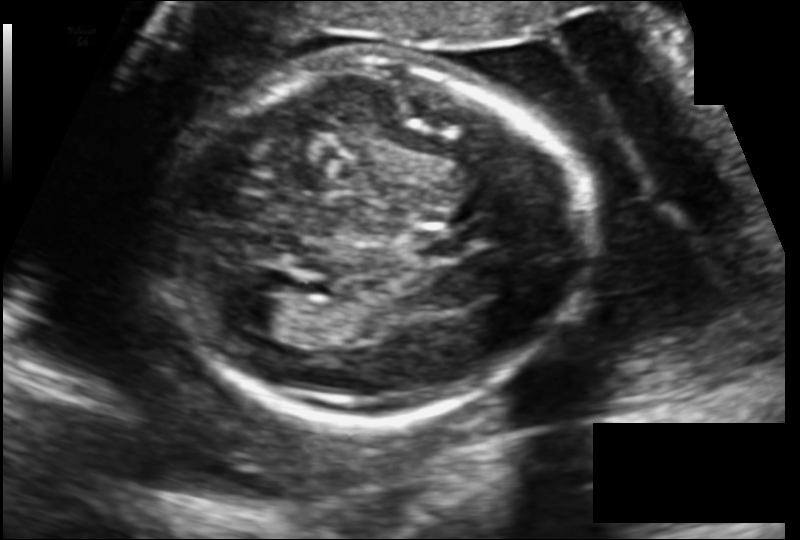
Measure the fetal head circumference shown in this ultrasound image. Image width: 110.0 mm.

Head circumference: 174.6 mm.